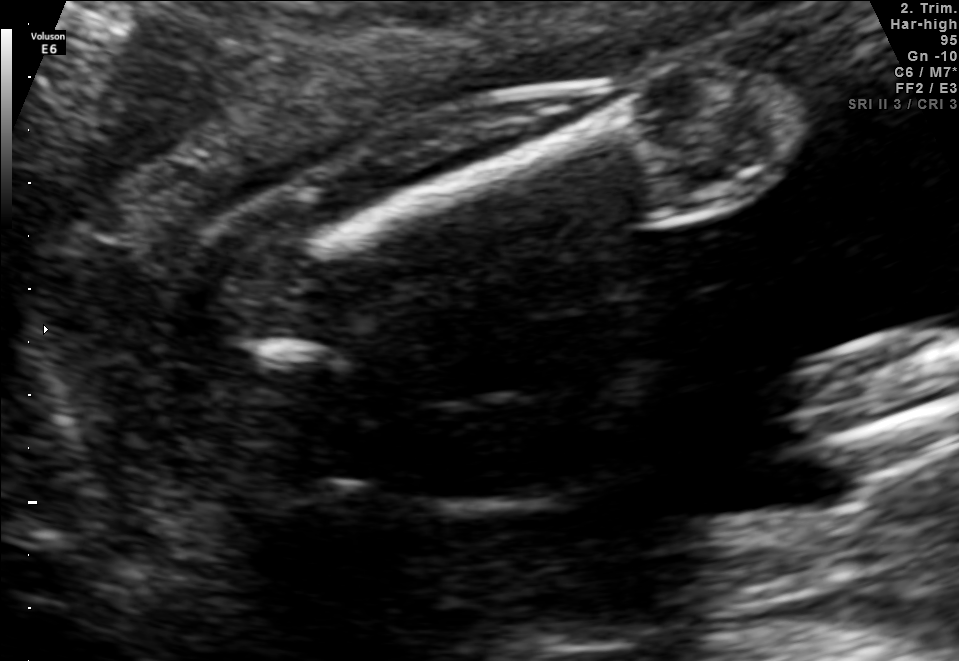
This is a 2D ultrasound frame. Does it show fetal abdomen, fetal brain, fetal femur, fetal thorax, maternal cervix, or other? If it's fetal brain and one of the three standard brain planes (trans-thalamic, trans-cerebellum, trans-ventricular), name which.

Fetal femur